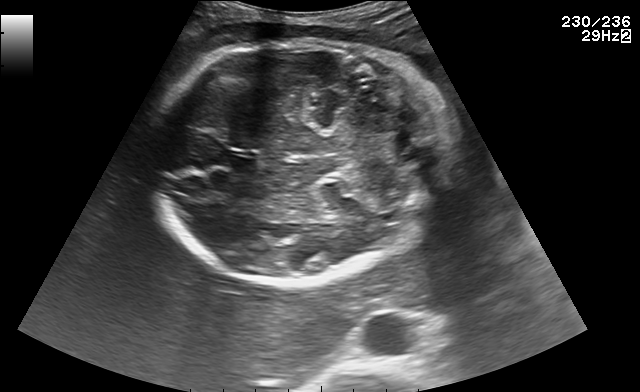
In this fetal brain, trans-cerebellum plane, give the bounding box of the fetal head.

[150,39,444,284]